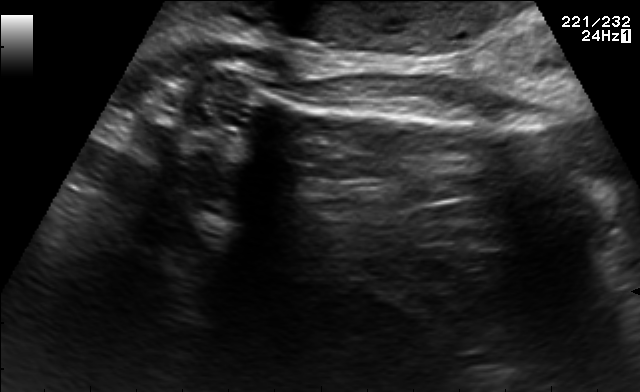
Identify the standard plane in this ultrasound image: fetal abdomen, fetal brain, fetal femur, fetal thorax, maternal cervix, or other. If it's fetal brain and one of the three standard brain planes (trans-thalamic, trans-cerebellum, trans-ventricular), name which.

Fetal femur